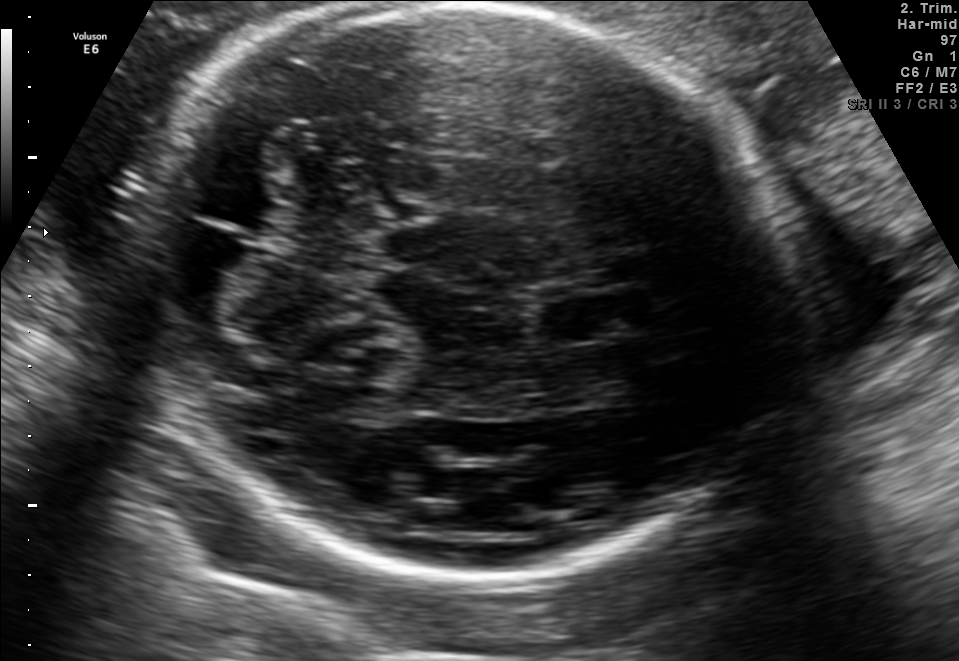
Fetal brain, trans-cerebellum plane. Where is the cavum septum pellucidum?

CSP bounding box: [535,290,645,347]